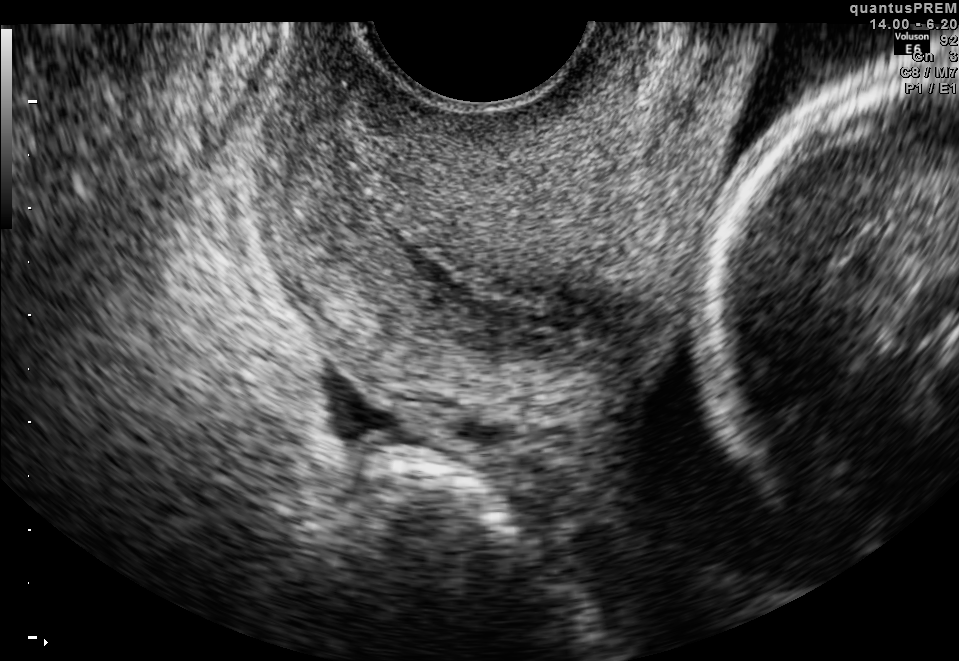
Identify the standard plane in this ultrasound image: fetal abdomen, fetal brain, fetal femur, fetal thorax, maternal cervix, or other. If it's fetal brain and one of the three standard brain planes (trans-thalamic, trans-cerebellum, trans-ventricular), name which.

Maternal cervix